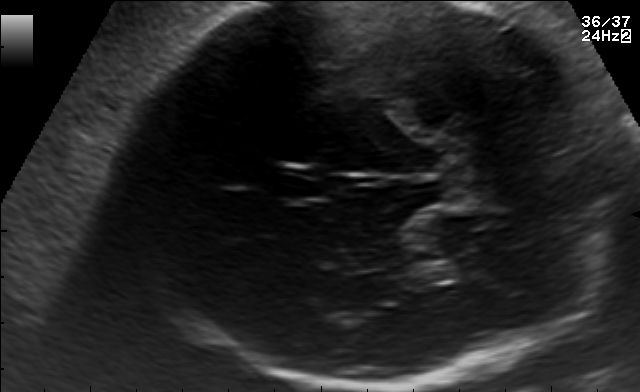
Fetal brain, trans-thalamic plane. Locate the fetal head and, if visible, the cavum septum pellucidum (CSP) and lateral ventricle (LV). Give bounding boxes as [x1,y1,x2,y2].

Head: [115,2,624,390]
CSP: [273,168,329,198]